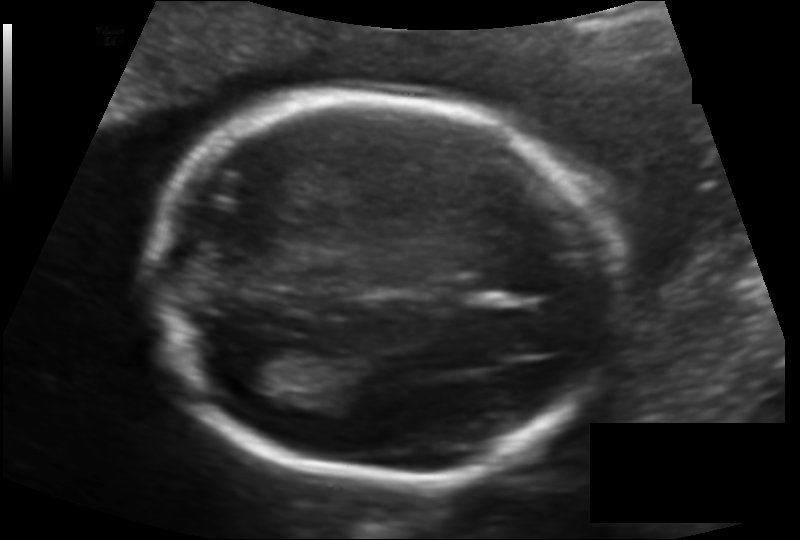
Fetal head ultrasound. Image width: 102.7 mm. Locate the fetal head and, if visible, the cavum septum pellucidum (CSP) and lateral ventricle (LV). Give bounding boxes as [x1,y1,x2,y2].

Head: [152,95,616,480]
Lateral ventricle: [231,338,321,403]